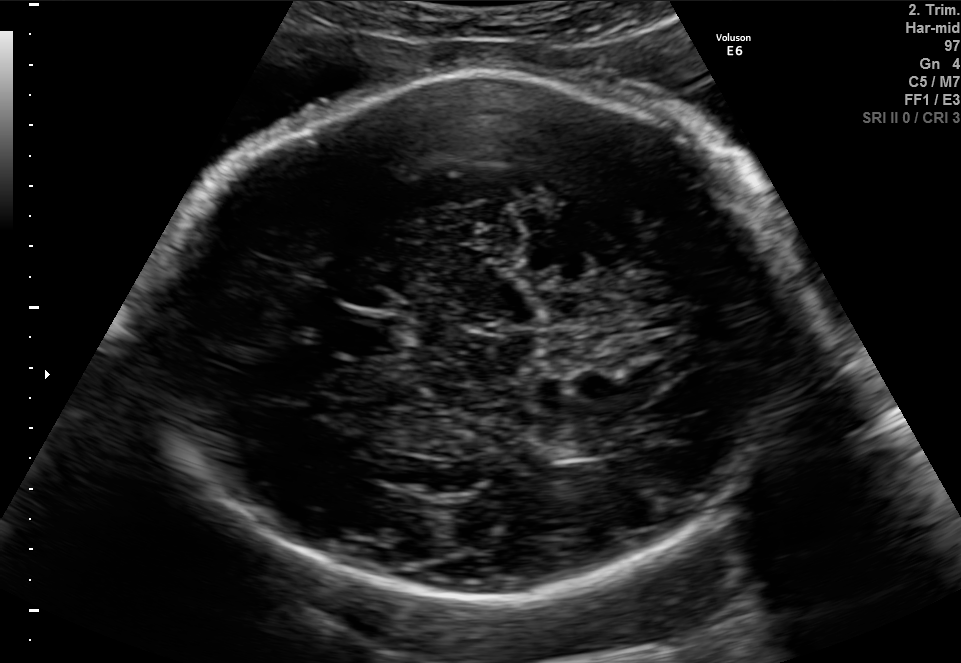
Fetal brain, trans-thalamic plane. Locate the lateral ventricle.

Lateral ventricle: [551,434,606,461]